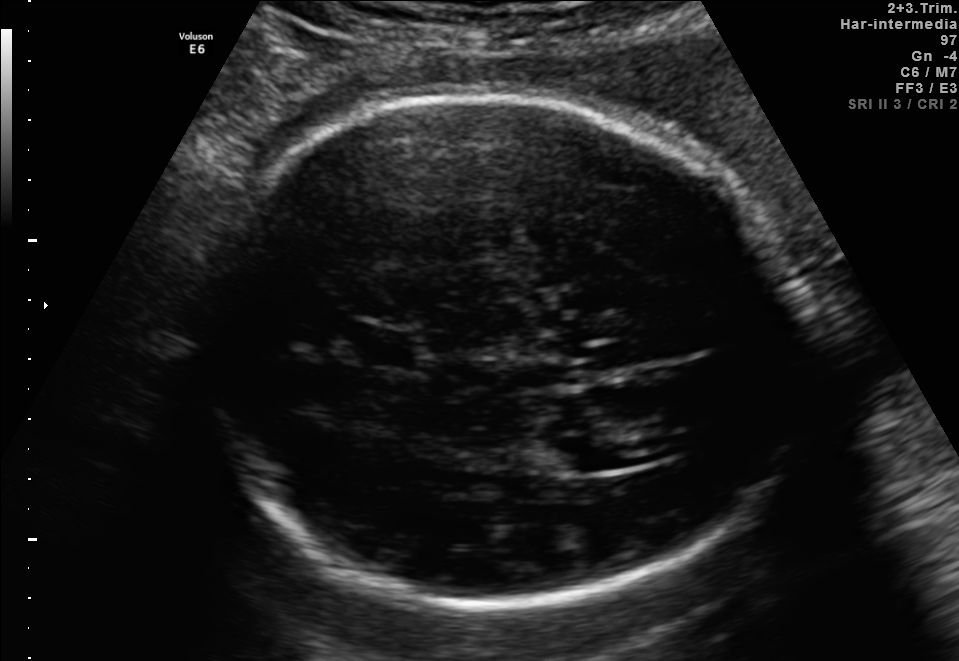
In this fetal brain, trans-ventricular plane, give the bounding box of the lateral ventricle.

[537,428,622,478]